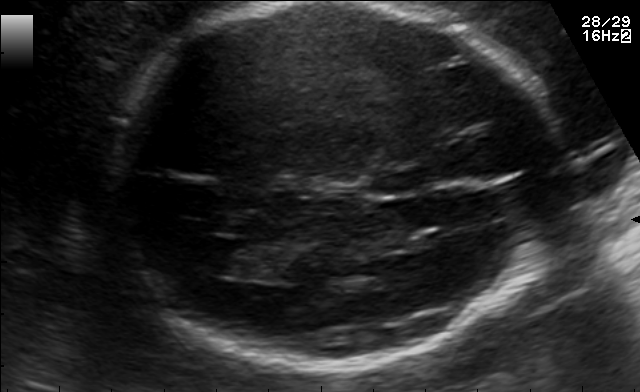
Fetal brain, trans-ventricular plane. Where is the lateral ventricle?

Lateral ventricle bounding box: [181,235,253,277]